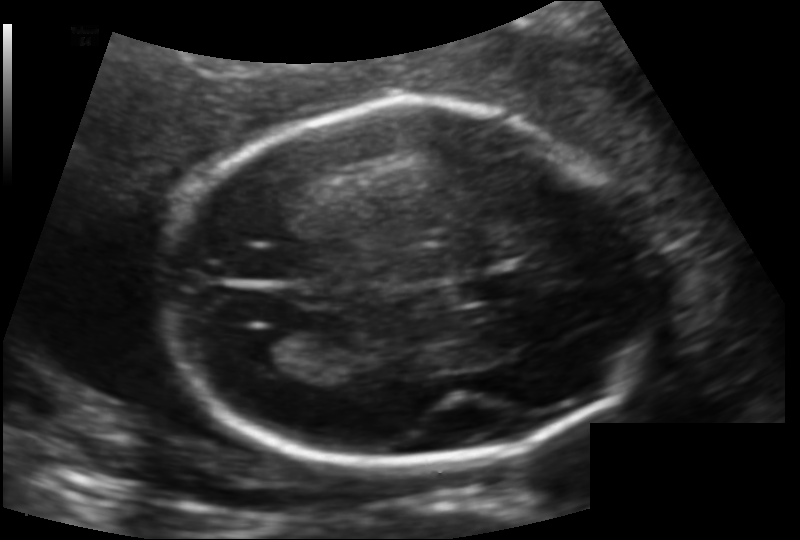
In this fetal head ultrasound, give bounding boxes for the head outline, cavum septum pellucidum (CSP), and lateral ventricle (LV), where visible. Image width: 106.2 mm.

Head: [156,107,654,464]
CSP: [457,269,529,305]
Lateral ventricle: [228,325,298,371]